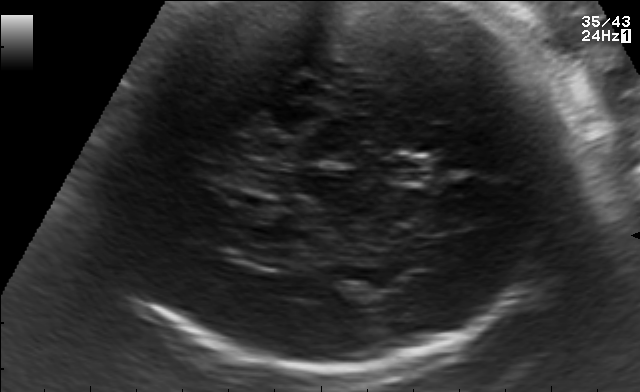
Fetal brain, trans-thalamic plane. Where is the cavum septum pellucidum?

CSP bounding box: [386,158,431,182]